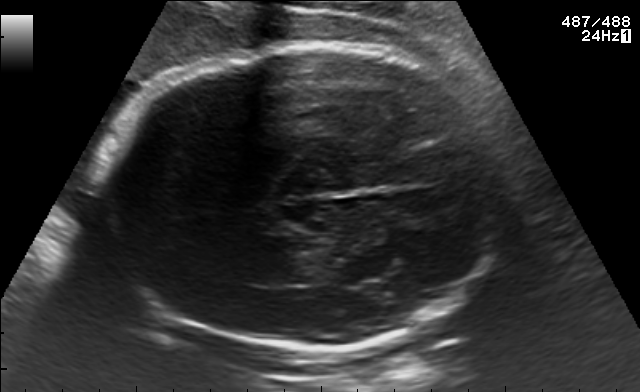
Fetal brain, trans-thalamic plane. Locate the fetal head.

Head: [93,45,503,349]